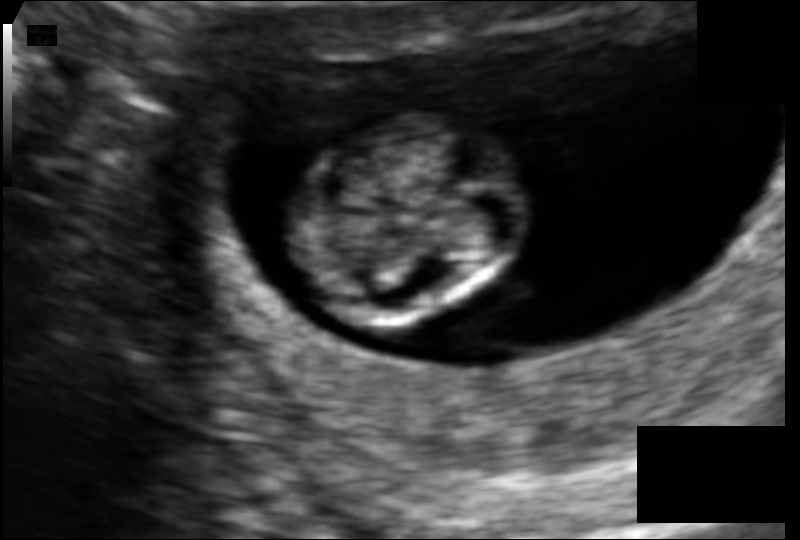
Fetal head ultrasound. Image width: 66.8 mm. Where is the fetal head?

Head bounding box: [293,114,521,322]